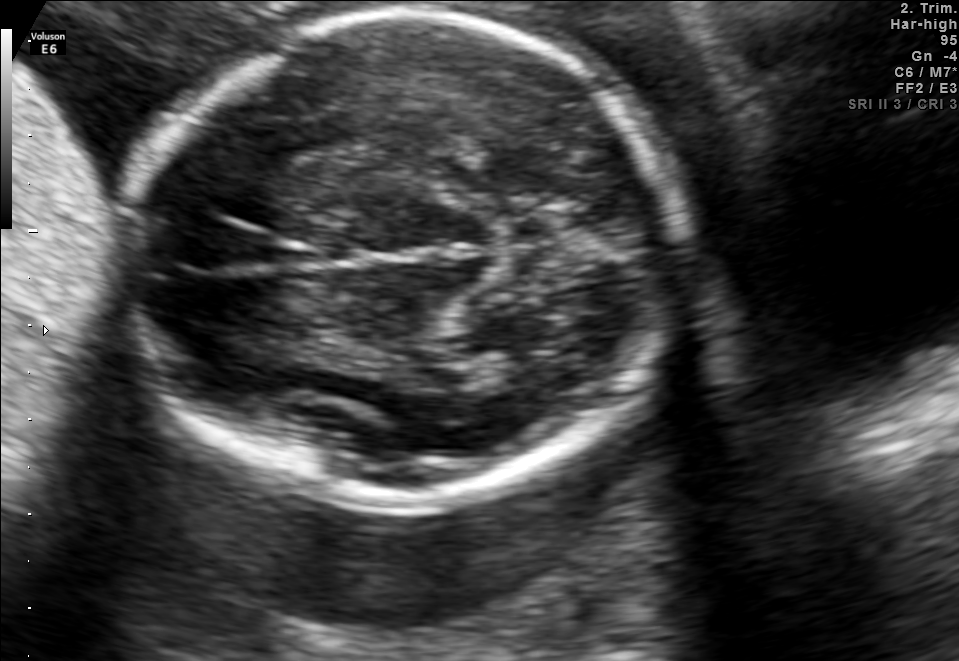
Identify the standard plane in this ultrasound image: fetal abdomen, fetal brain, fetal femur, fetal thorax, maternal cervix, or other. If it's fetal brain and one of the three standard brain planes (trans-thalamic, trans-cerebellum, trans-ventricular), name which.

Fetal brain (trans-thalamic plane)